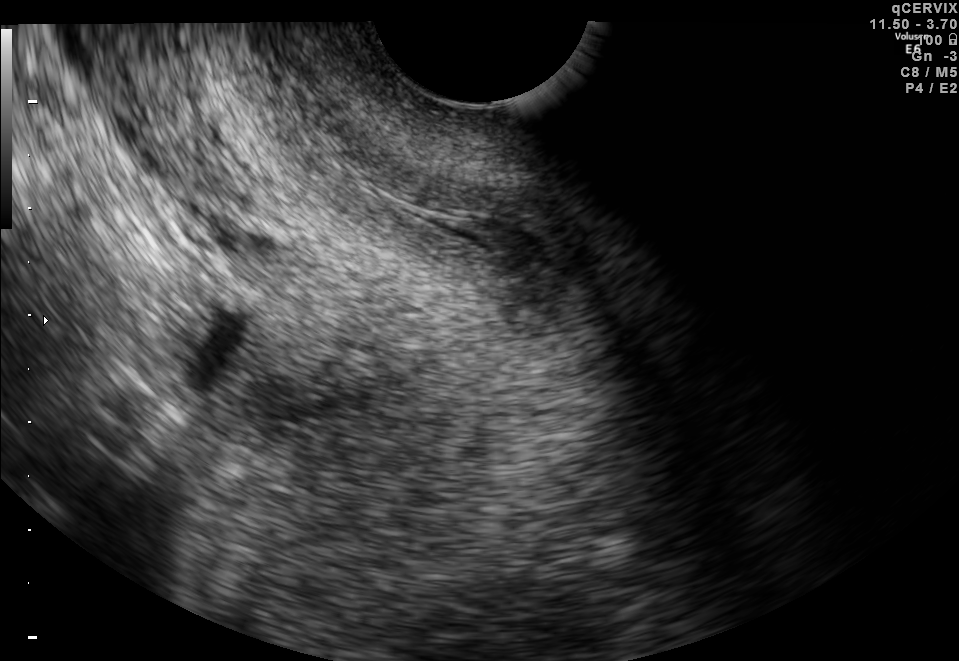
Classify this ultrasound image as one of these — fetal abdomen, fetal brain, fetal femur, fetal thorax, maternal cervix, or other. If it's fetal brain and one of the three standard brain planes (trans-thalamic, trans-cerebellum, trans-ventricular), name which.

Maternal cervix